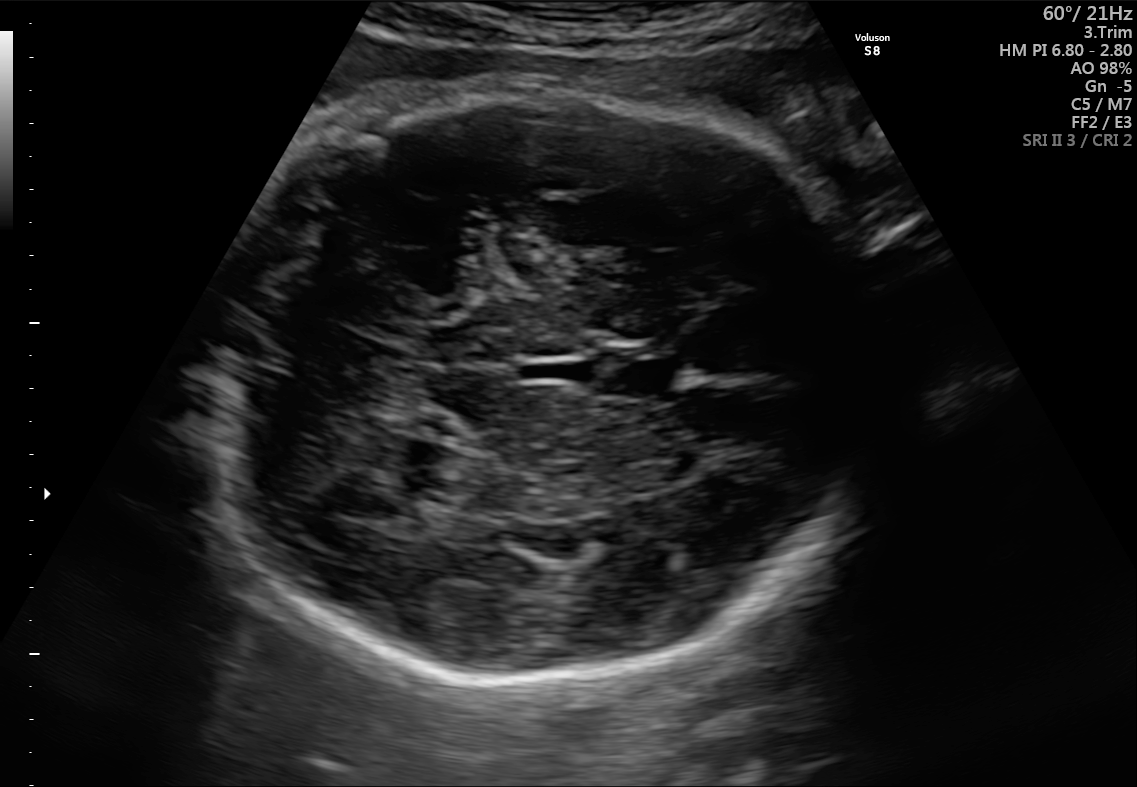
Fetal brain, trans-cerebellum plane. Locate the cavum septum pellucidum.

CSP: [601,340,684,401]